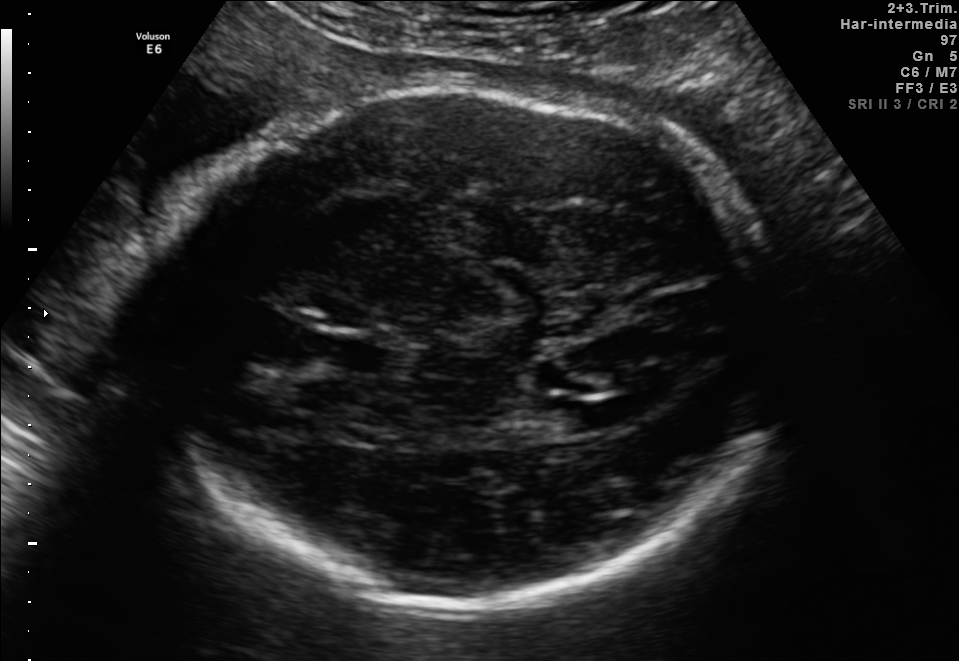
Fetal brain, trans-ventricular plane. Locate the lateral ventricle.

Lateral ventricle: [560,396,624,436]